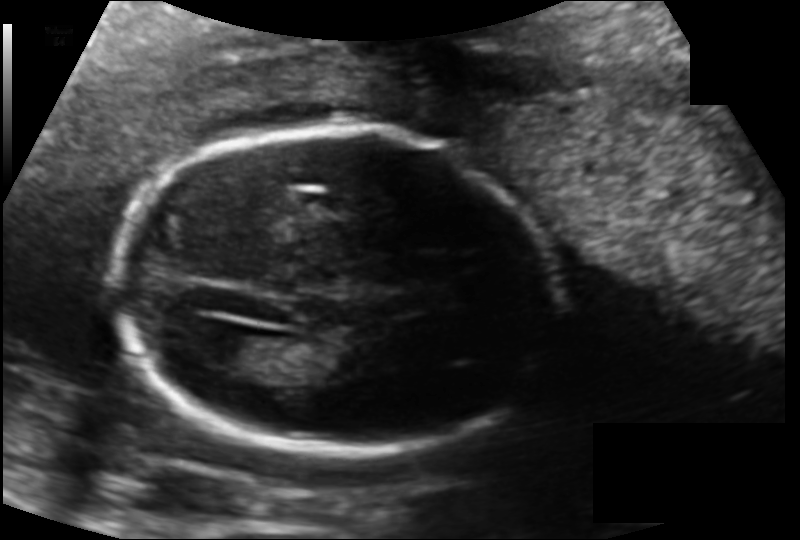
Fetal head ultrasound. Image width: 107.0 mm. Where is the lateral ventricle?

Lateral ventricle bounding box: [197,329,267,375]